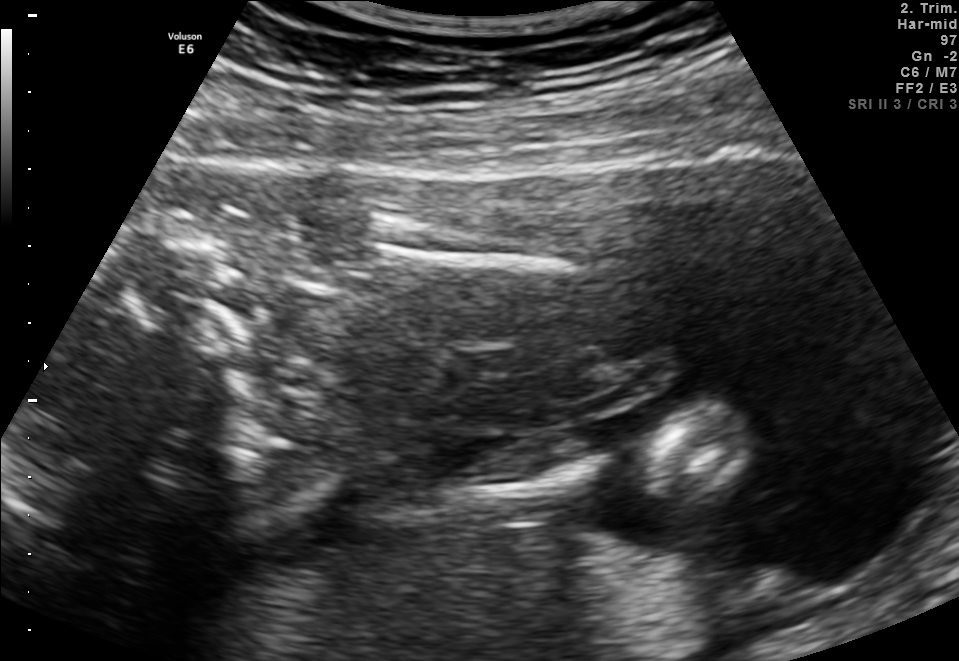
Which standard ultrasound plane is shown: fetal abdomen, fetal brain, fetal femur, fetal thorax, maternal cervix, or other? If it's fetal brain and one of the three standard brain planes (trans-thalamic, trans-cerebellum, trans-ventricular), name which.

Other